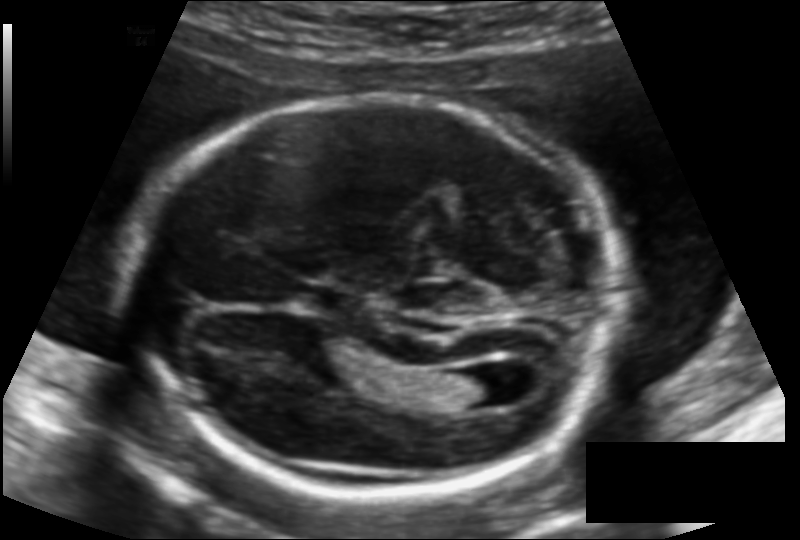
Fetal head ultrasound. Image width: 99.7 mm. Where is the lateral ventricle?

Lateral ventricle bounding box: [445,370,510,408]